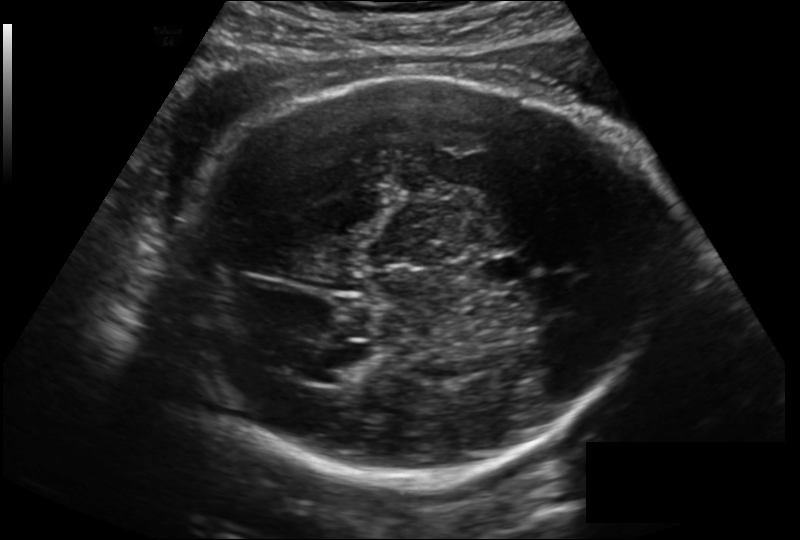
Fetal head ultrasound. Image width: 159.3 mm. Give [x1,y1,x2,y2] bounding boxes for each visible structure among: fetal head, CSP, LV.

Head: [167,76,657,477]
CSP: [474,246,532,293]
Lateral ventricle: [313,348,372,386]